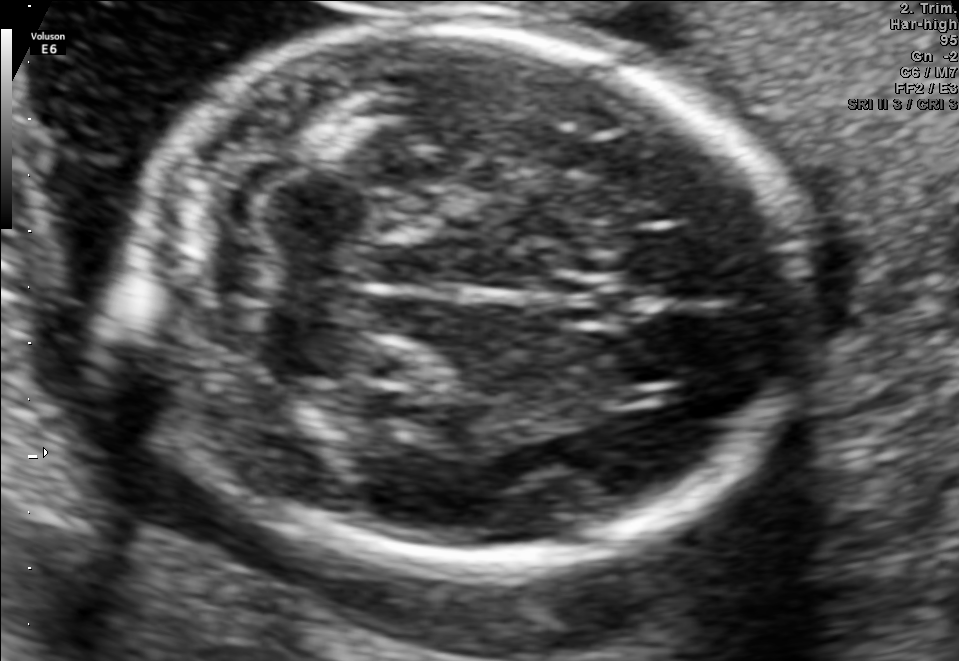
Fetal brain, trans-cerebellum plane. Where is the fetal head?

Head bounding box: [132,26,801,567]